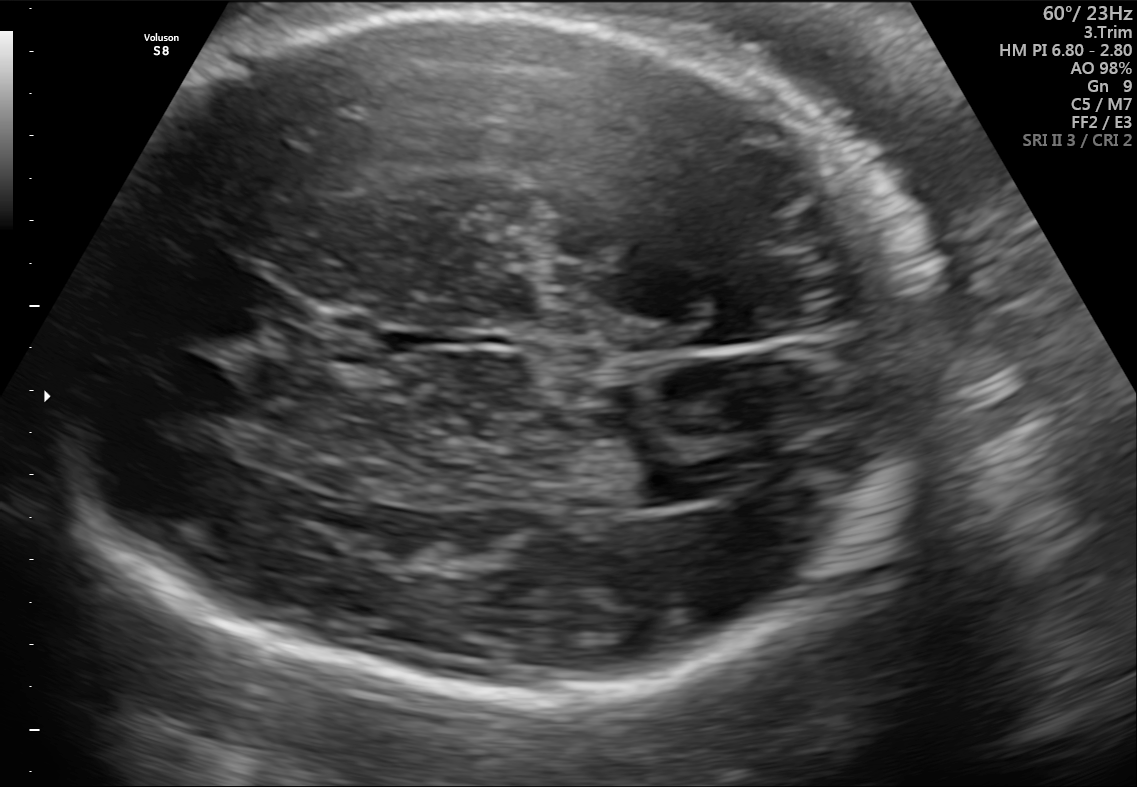
Fetal brain, trans-ventricular plane. Give [x1,y1,x2,y2] bounding boxes for each visible structure among: fetal head, CSP, LV.

Head: [76,8,928,693]
CSP: [379,333,423,353]
Lateral ventricle: [627,463,702,507]